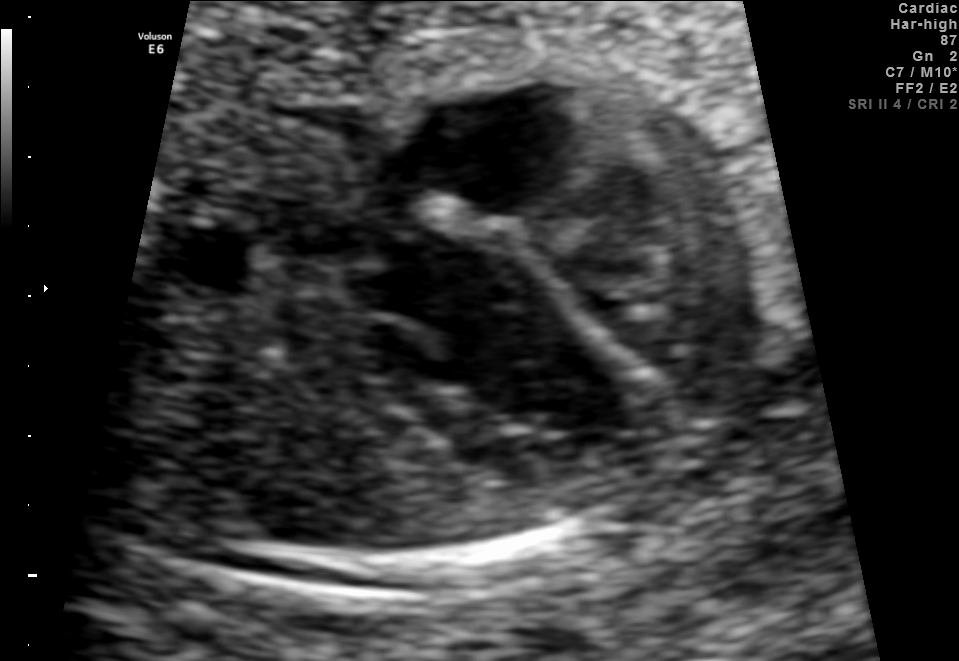
This is a 2D ultrasound frame. Does it show fetal abdomen, fetal brain, fetal femur, fetal thorax, maternal cervix, or other? If it's fetal brain and one of the three standard brain planes (trans-thalamic, trans-cerebellum, trans-ventricular), name which.

Fetal thorax